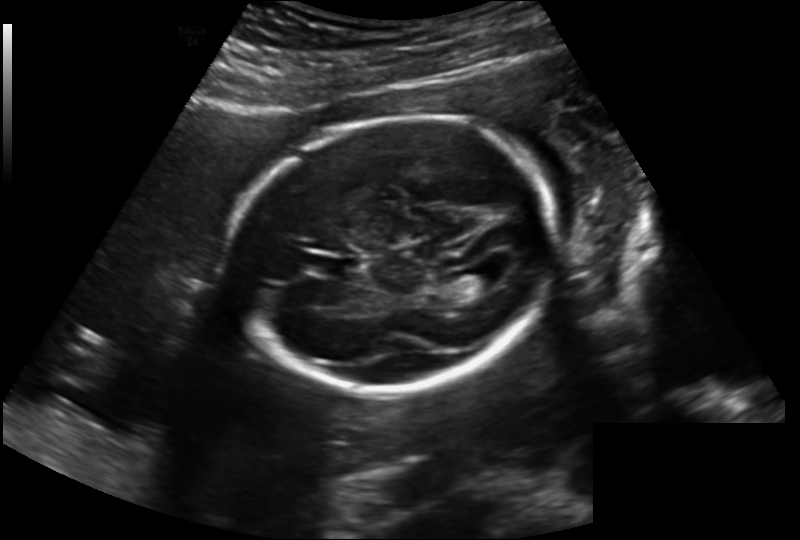
In this fetal head ultrasound, give bounding boxes for the head outline, cavum septum pellucidum (CSP), and lateral ventricle (LV), where visible. Image width: 161.6 mm.

Head: [226,117,557,392]
CSP: [315,255,360,279]
Lateral ventricle: [450,257,502,303]